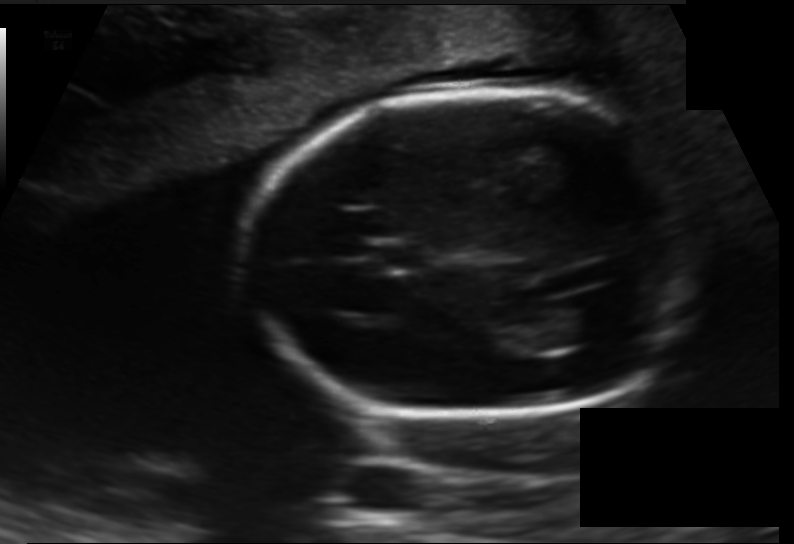
What is the fetal head circumference? Image width is 109.8 mm.

171.2 mm